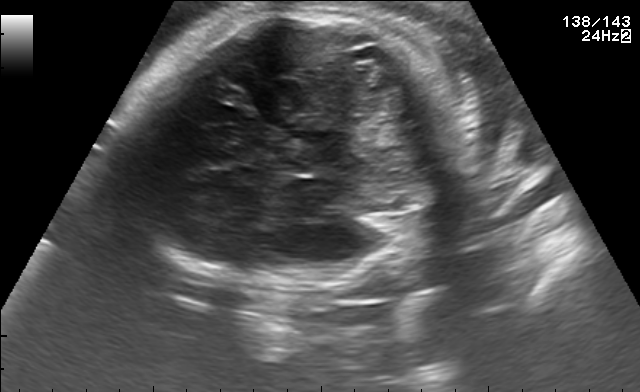
In this fetal brain, trans-thalamic plane, give bounding boxes for the head outline, cavum septum pellucidum (CSP), and lateral ventricle (LV), where visible.

Head: [125,9,454,288]